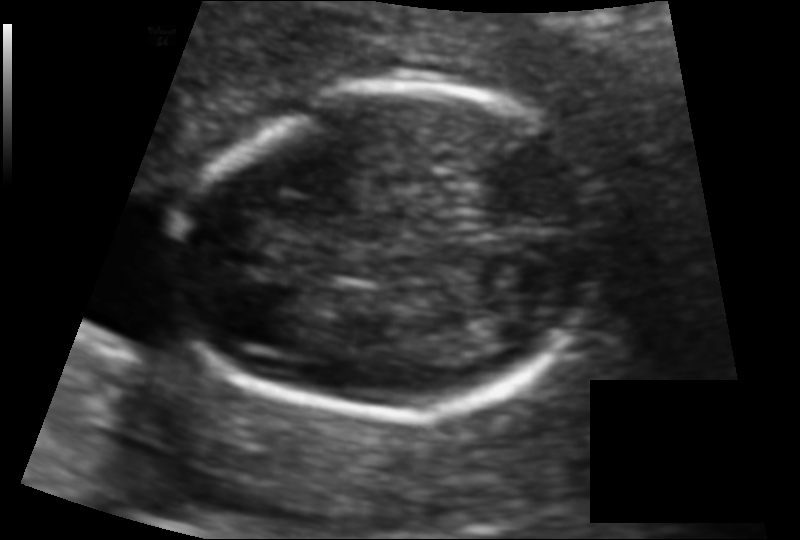
Fetal head ultrasound. Image width: 76.2 mm. Locate the fetal head and, if visible, the cavum septum pellucidum (CSP) and lateral ventricle (LV). Give bounding boxes as [x1,y1,x2,y2].

Head: [176,86,602,415]